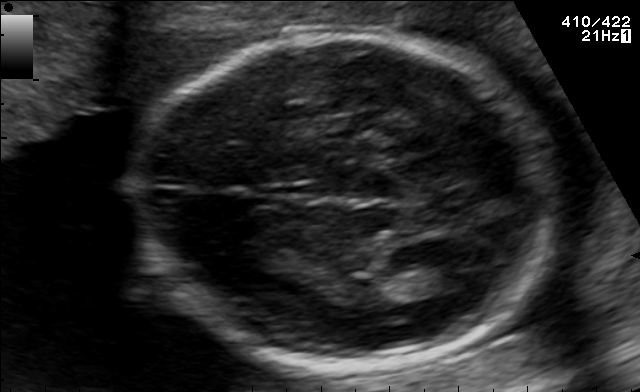
Fetal brain, trans-thalamic plane. Where is the lateral ventricle?

Lateral ventricle bounding box: [415,247,494,299]